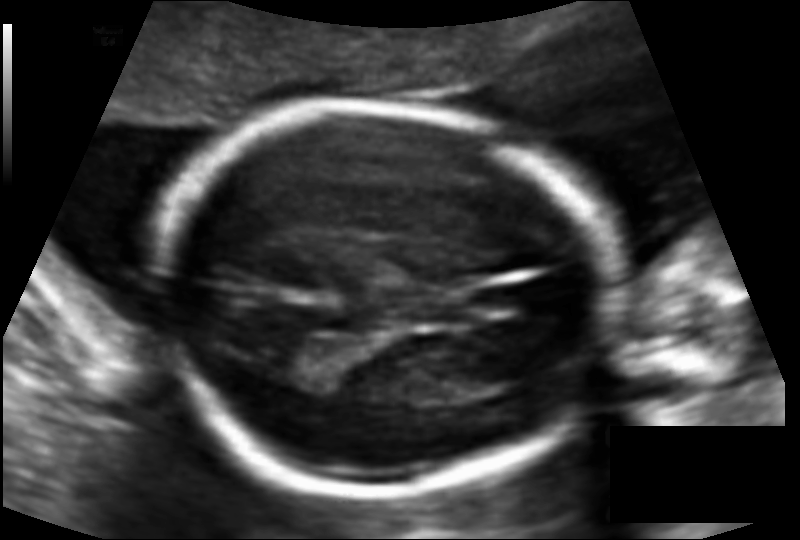
Estimate the fetal head circumference from this 2D ultrasound. Image width: 87.7 mm.

Head circumference: 153.4 mm.